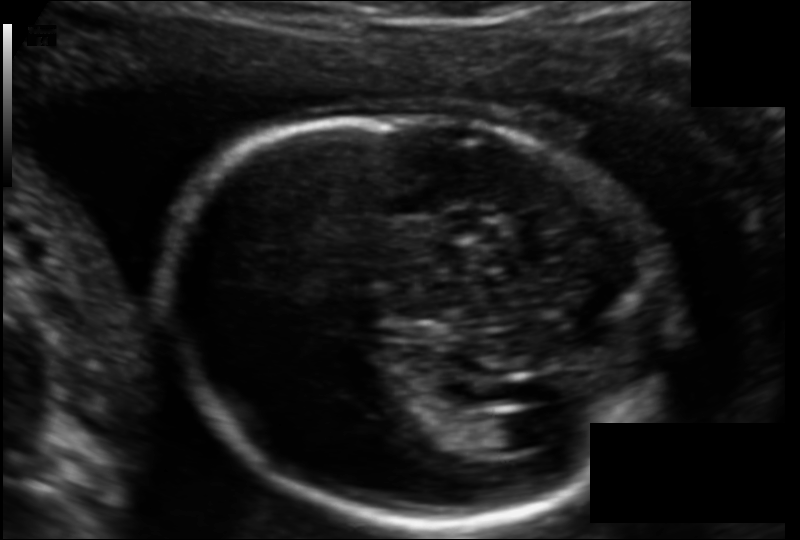
In this fetal head ultrasound, give bounding boxes for the head outline, cavum septum pellucidum (CSP), and lateral ventricle (LV), where visible. Image width: 98.5 mm.

Head: [172,113,668,524]
Lateral ventricle: [472,413,540,454]